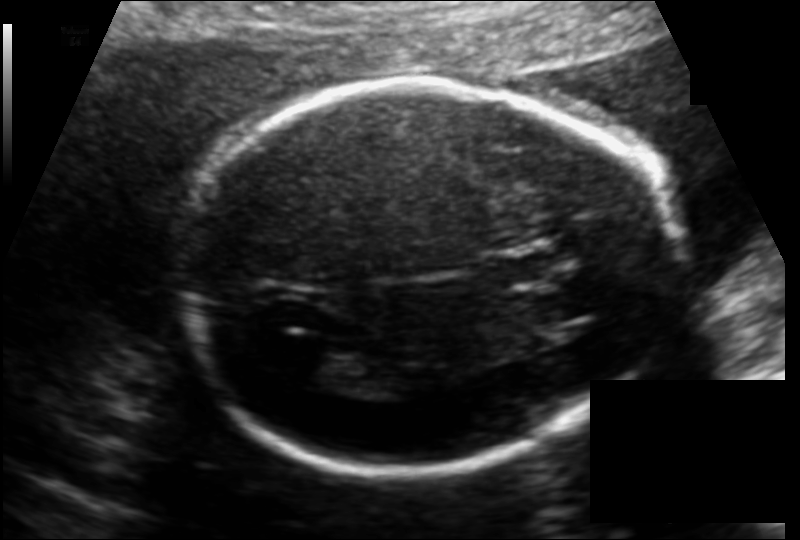
Fetal head ultrasound. Image width: 104.3 mm. Give [x1,y1,x2,y2] bounding boxes for each visible structure among: fetal head, CSP, LV.

Head: [176,78,674,479]
CSP: [491,238,571,291]
Lateral ventricle: [288,339,367,392]